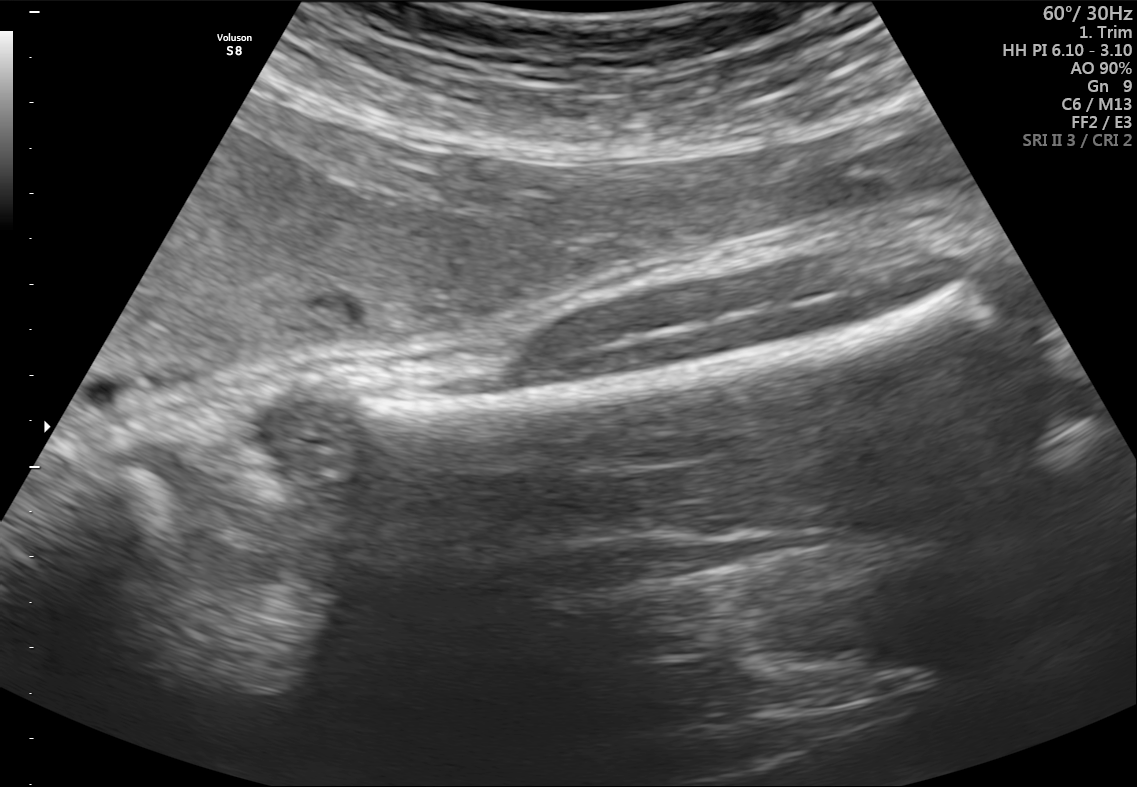
Identify the standard plane in this ultrasound image: fetal abdomen, fetal brain, fetal femur, fetal thorax, maternal cervix, or other. If it's fetal brain and one of the three standard brain planes (trans-thalamic, trans-cerebellum, trans-ventricular), name which.

Fetal femur